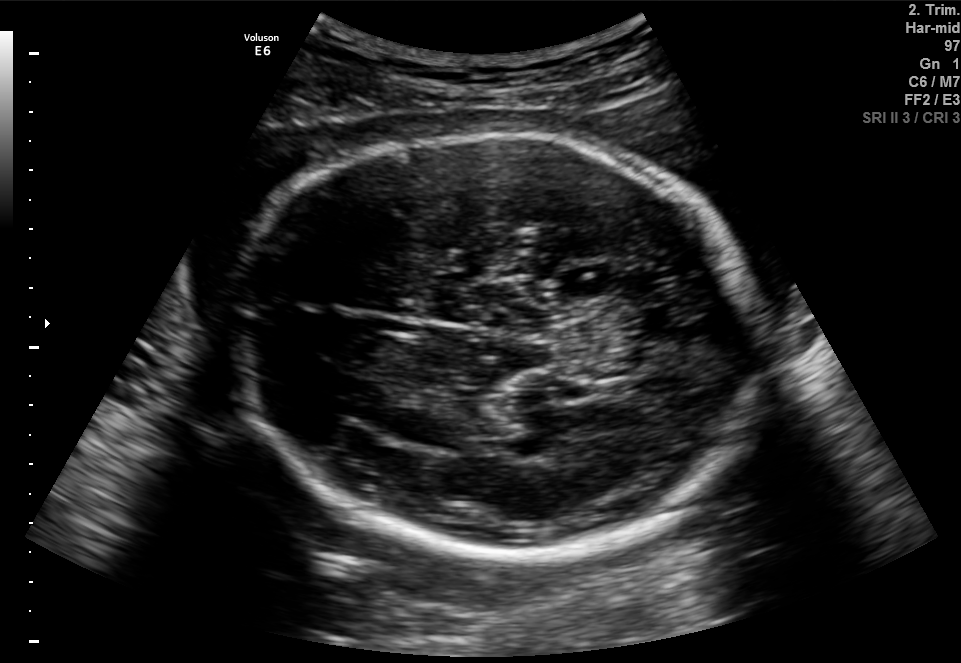
Identify the standard plane in this ultrasound image: fetal abdomen, fetal brain, fetal femur, fetal thorax, maternal cervix, or other. If it's fetal brain and one of the three standard brain planes (trans-thalamic, trans-cerebellum, trans-ventricular), name which.

Fetal brain (trans-thalamic plane)